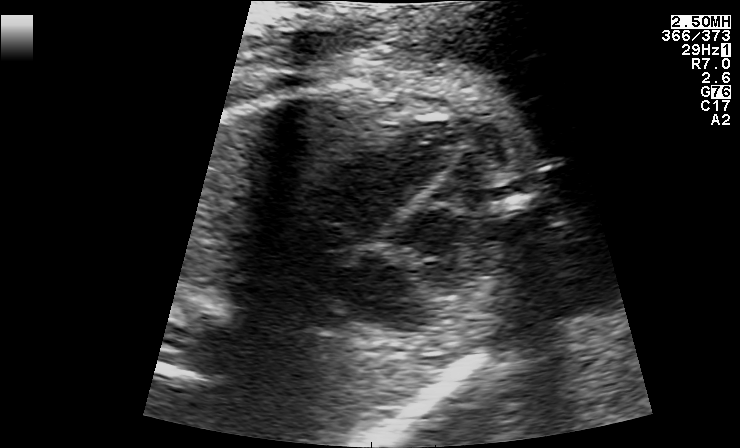
Classify this ultrasound image as one of these — fetal abdomen, fetal brain, fetal femur, fetal thorax, maternal cervix, or other. If it's fetal brain and one of the three standard brain planes (trans-thalamic, trans-cerebellum, trans-ventricular), name which.

Fetal thorax